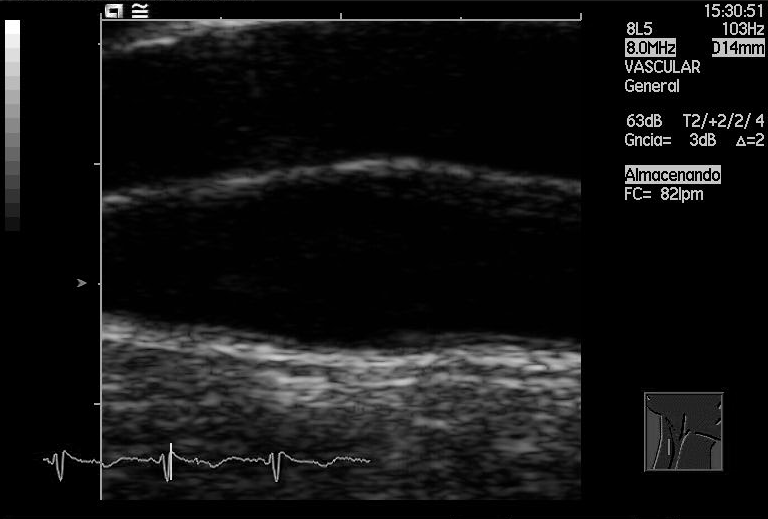
This is a 2D ultrasound frame. Does it show fetal abdomen, fetal brain, fetal femur, fetal thorax, maternal cervix, or other? If it's fetal brain and one of the three standard brain planes (trans-thalamic, trans-cerebellum, trans-ventricular), name which.

Other